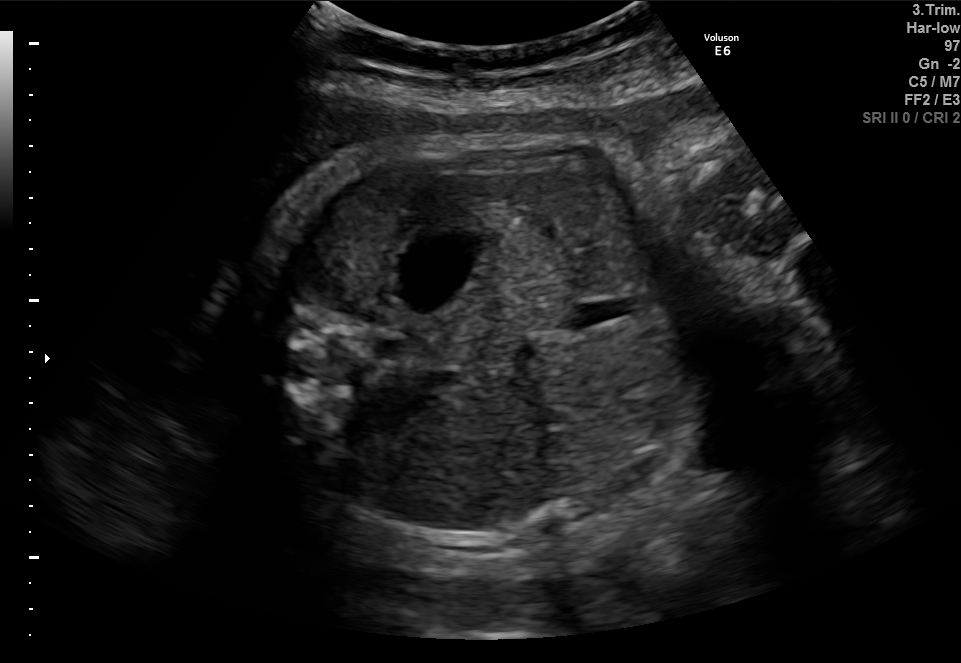
This is a 2D ultrasound frame. Does it show fetal abdomen, fetal brain, fetal femur, fetal thorax, maternal cervix, or other? If it's fetal brain and one of the three standard brain planes (trans-thalamic, trans-cerebellum, trans-ventricular), name which.

Fetal abdomen